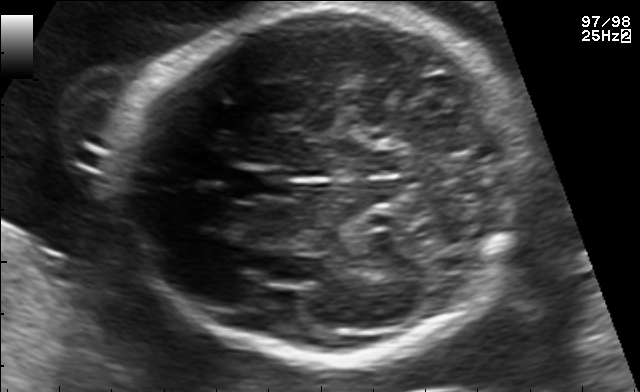
Fetal brain, trans-thalamic plane. Give [x1,y1,x2,y2] bounding boxes for each visible structure among: fetal head, CSP, LV.

Head: [121,7,527,359]
CSP: [228,171,289,197]